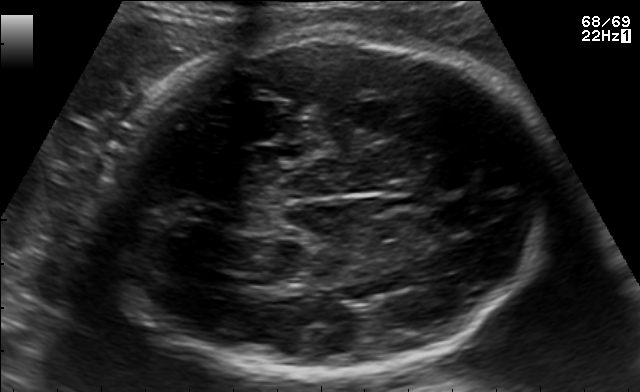
In this fetal brain, trans-thalamic plane, give the bounding box of the fetal head.

[102,32,550,379]